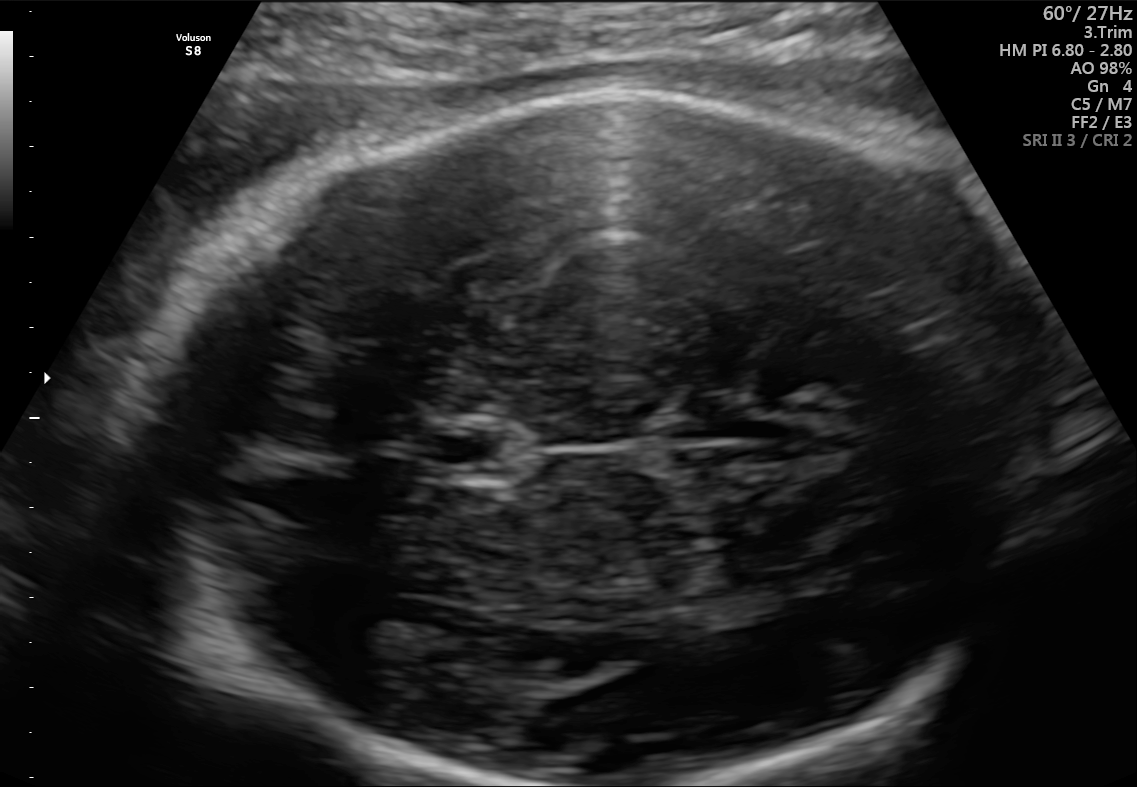
In this fetal brain, trans-thalamic plane, give the bounding box of the cavum septum pellucidum.

[421,422,517,479]